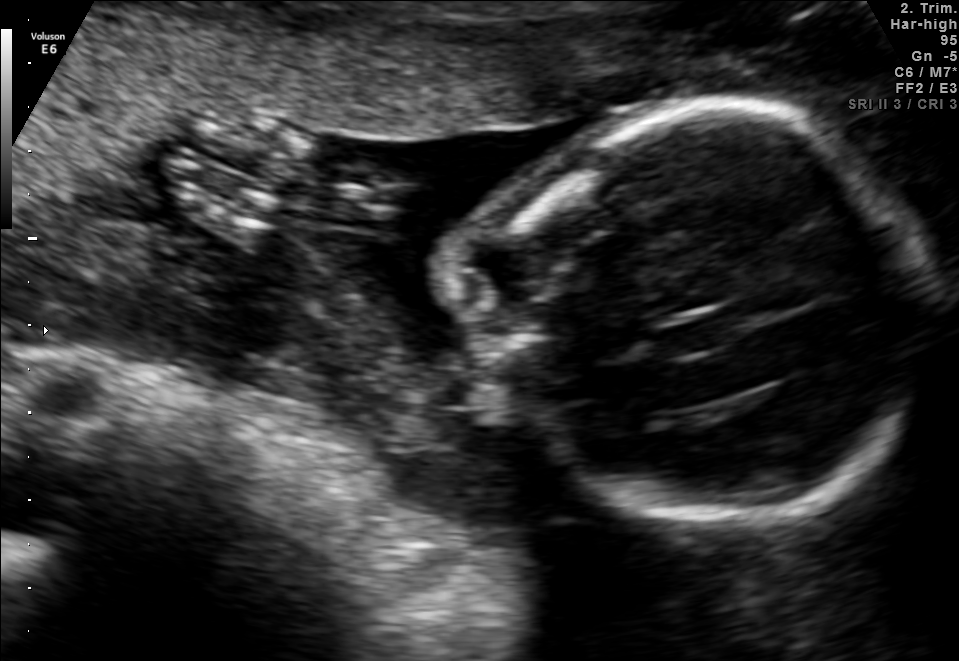
This is a 2D ultrasound frame. Does it show fetal abdomen, fetal brain, fetal femur, fetal thorax, maternal cervix, or other? If it's fetal brain and one of the three standard brain planes (trans-thalamic, trans-cerebellum, trans-ventricular), name which.

Other